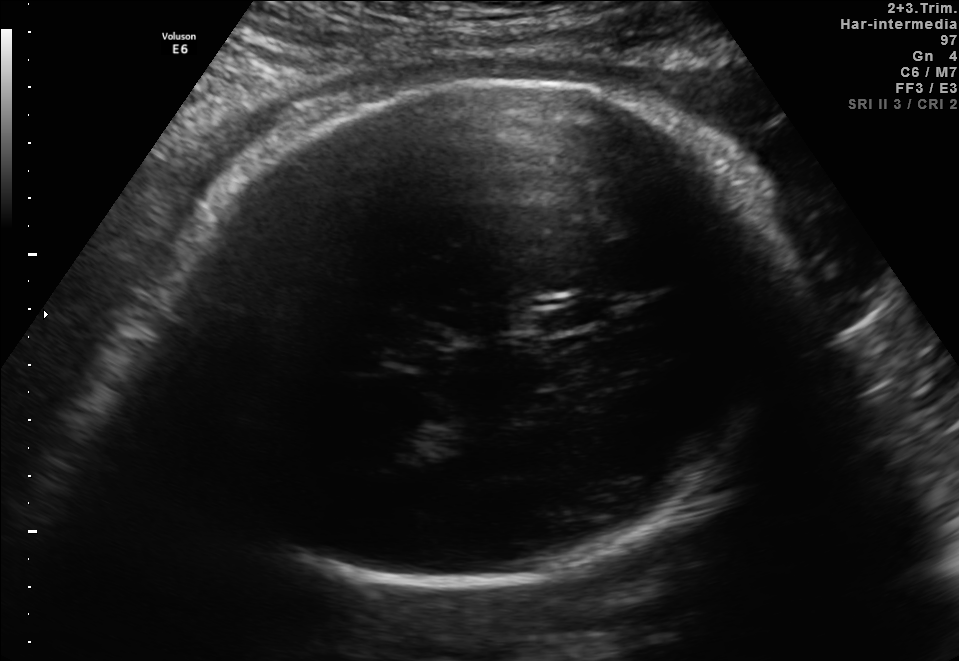
Fetal brain, trans-thalamic plane. Locate the fetal head and, if visible, the cavum septum pellucidum (CSP) and lateral ventricle (LV). Give bounding boxes as [x1,y1,x2,y2].

Head: [162,80,797,583]
CSP: [529,300,601,336]